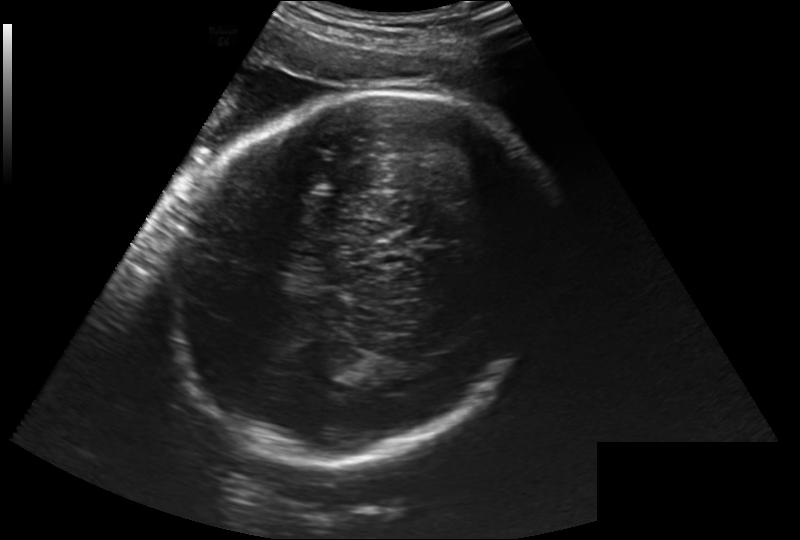
Estimate the fetal head circumference from this 2D ultrasound. Image width: 208.2 mm.

Head circumference: 321.3 mm.